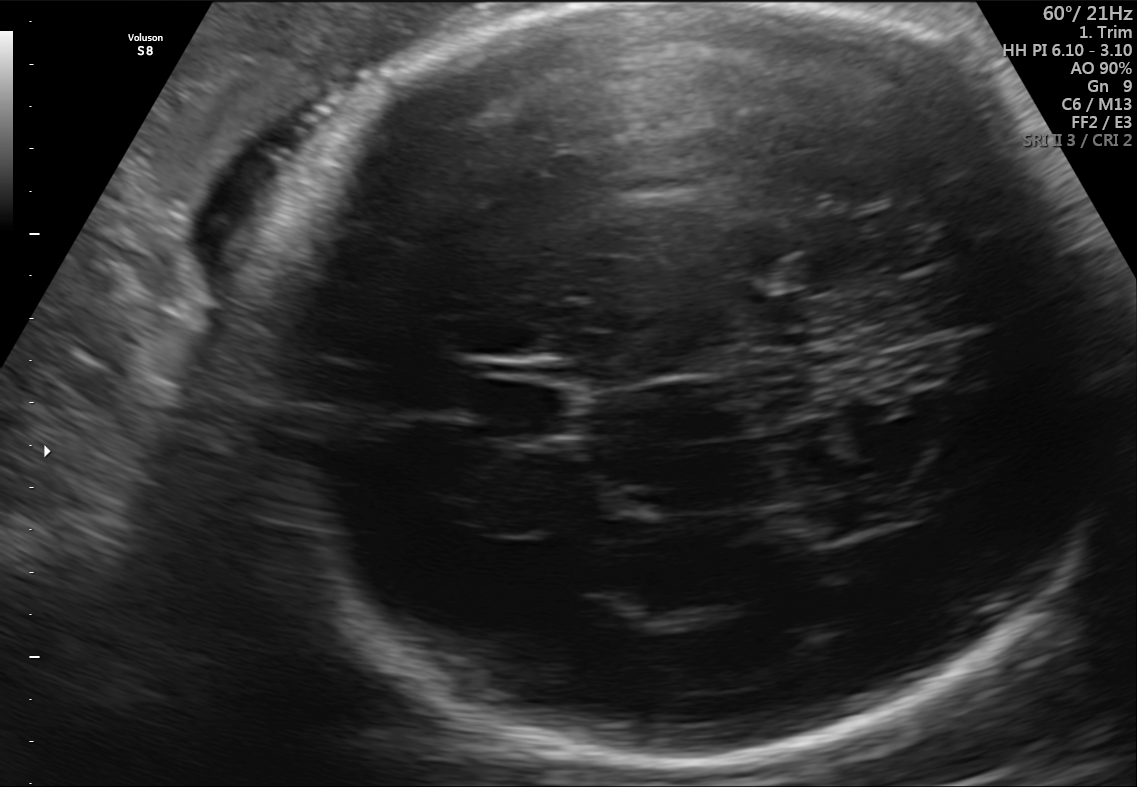
Fetal brain, trans-thalamic plane. Where is the fetal head?

Head bounding box: [260,10,1105,780]